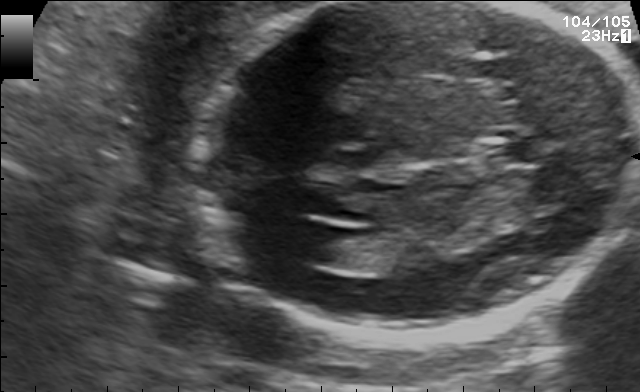
Fetal brain, trans-ventricular plane. Locate the cavum septum pellucidum.

CSP: [486,141,539,165]